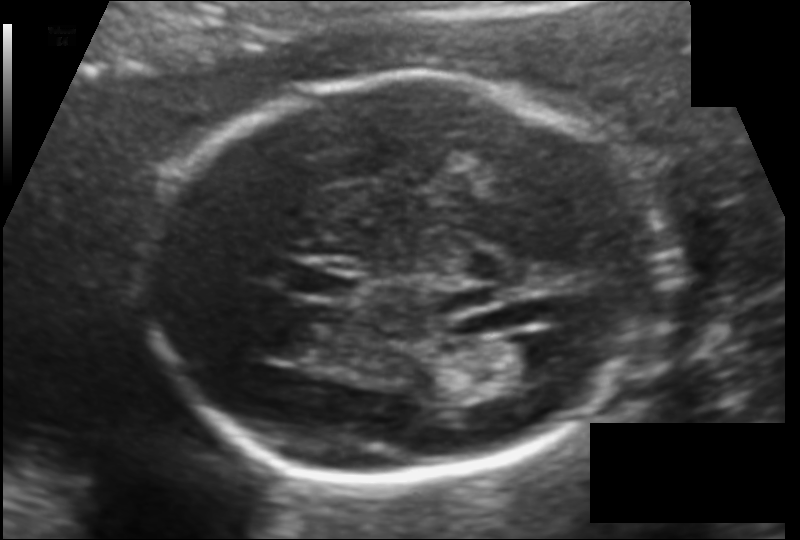
Fetal head ultrasound. Image width: 95.9 mm. Where is the lateral ventricle?

Lateral ventricle bounding box: [485,329,571,386]